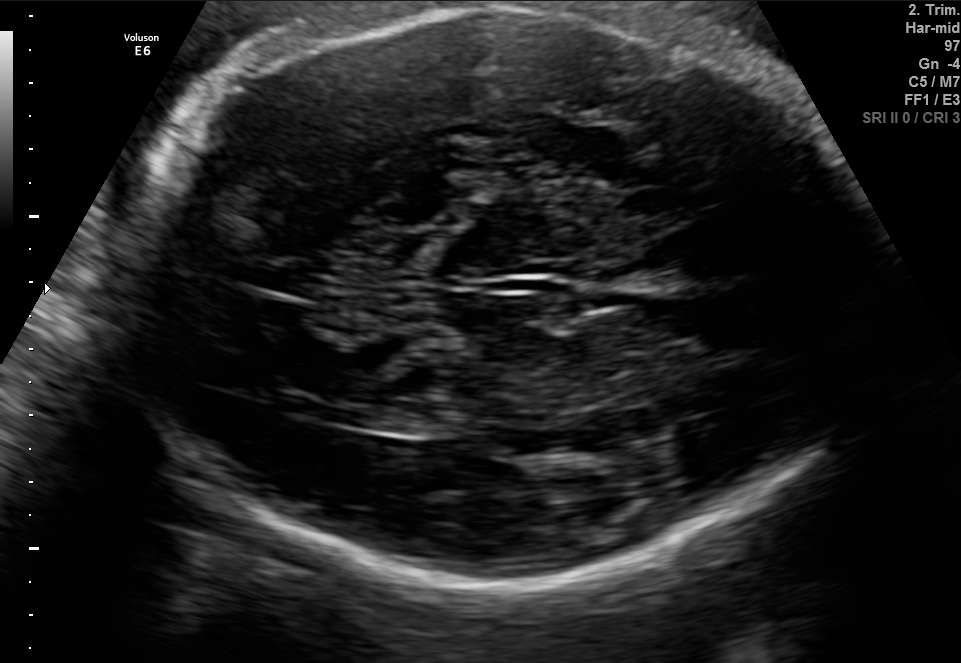
Fetal brain, trans-thalamic plane. Give [x1,y1,x2,y2] bounding boxes for each visible structure among: fetal head, CSP, LV.

Head: [112,8,867,589]